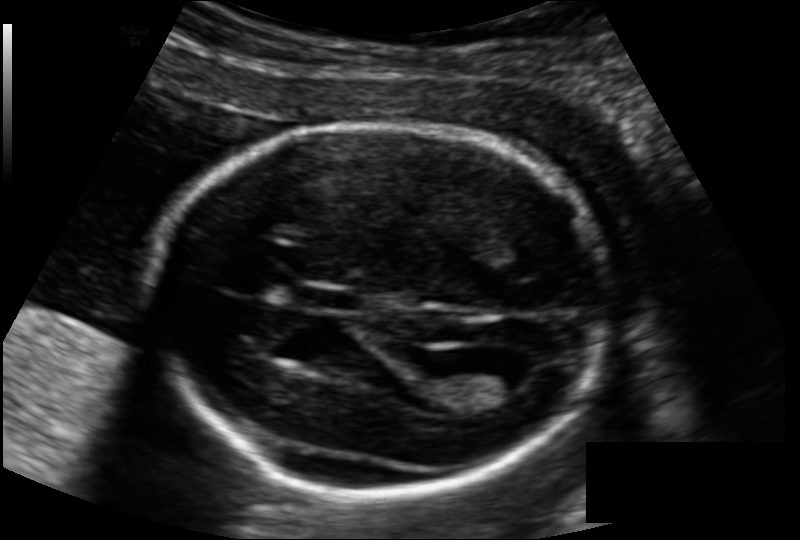
Fetal head ultrasound. Image width: 106.7 mm. Where is the fetal head?

Head bounding box: [153,123,608,492]